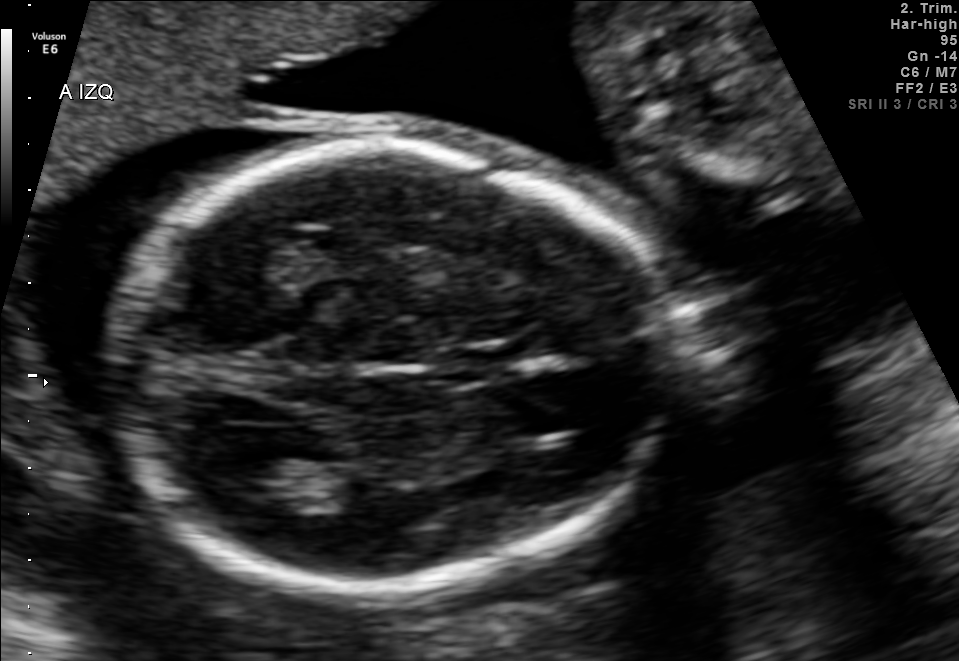
In this fetal brain, trans-thalamic plane, give the bounding box of the cavum septum pellucidum.

[452,343,529,385]